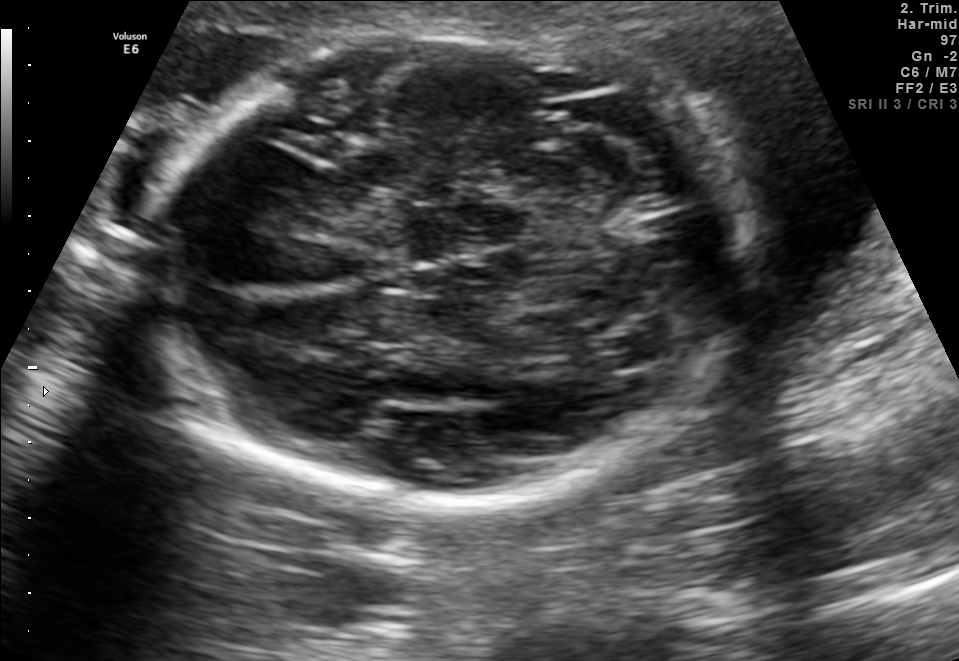
Fetal brain, trans-thalamic plane. Locate the fetal head.

Head: [140,31,753,496]